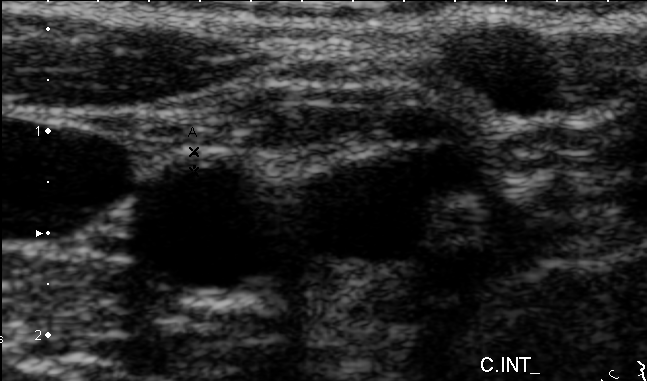
Identify the standard plane in this ultrasound image: fetal abdomen, fetal brain, fetal femur, fetal thorax, maternal cervix, or other. If it's fetal brain and one of the three standard brain planes (trans-thalamic, trans-cerebellum, trans-ventricular), name which.

Other